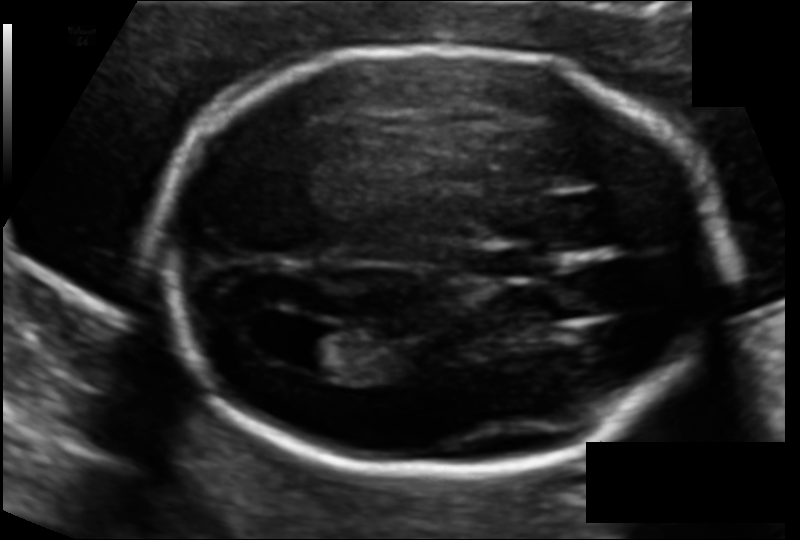
Fetal head ultrasound. Image width: 89.4 mm. Give [x1,y1,x2,y2] bounding boxes for each visible structure among: fetal head, CSP, LV.

Head: [164,48,724,469]
CSP: [467,247,539,280]
Lateral ventricle: [291,320,371,384]